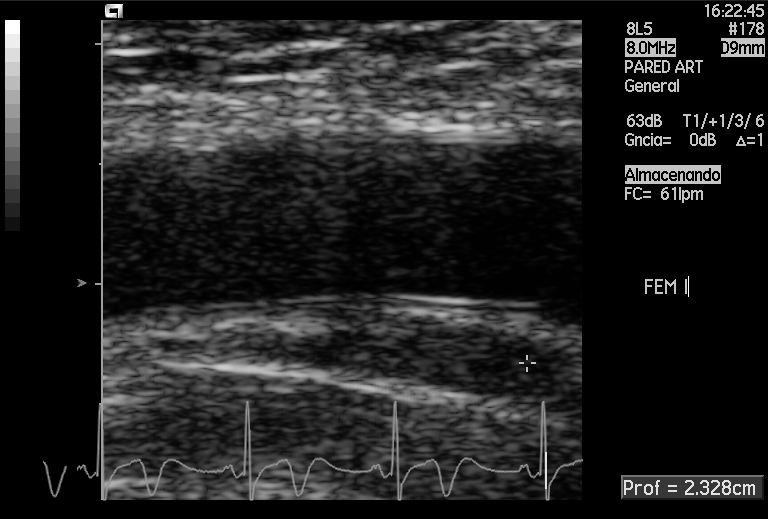
Identify the standard plane in this ultrasound image: fetal abdomen, fetal brain, fetal femur, fetal thorax, maternal cervix, or other. If it's fetal brain and one of the three standard brain planes (trans-thalamic, trans-cerebellum, trans-ventricular), name which.

Other